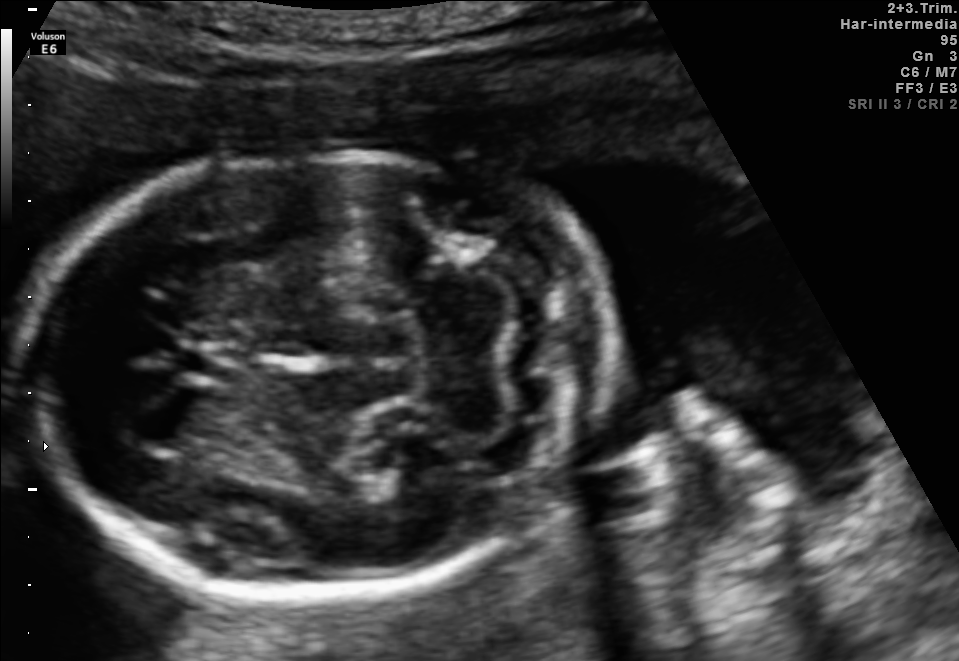
Fetal brain, trans-cerebellum plane. Where is the cavum septum pellucidum?

CSP bounding box: [177,342,243,385]